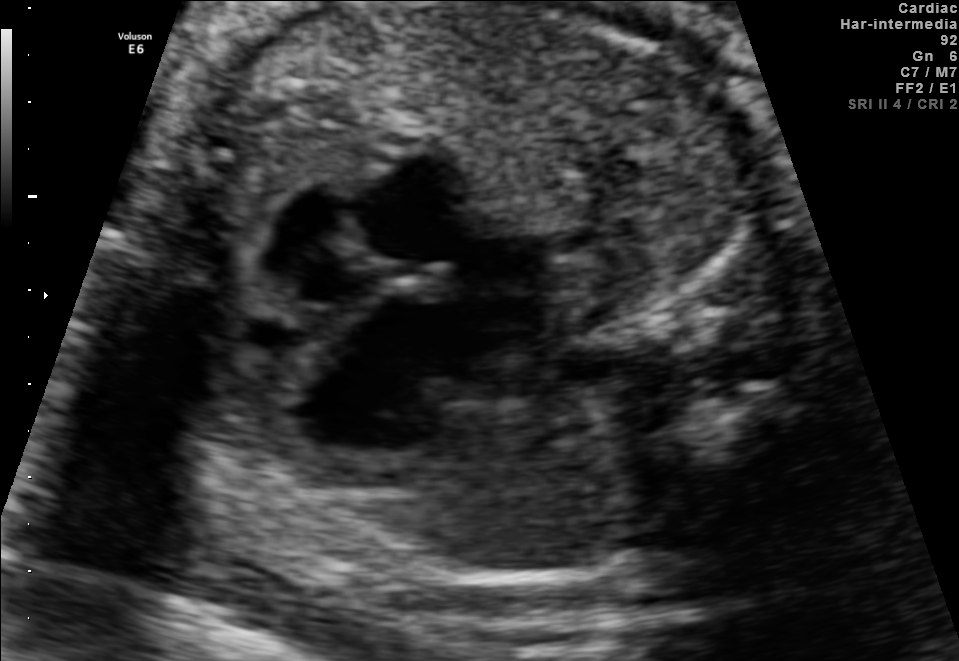
Which standard ultrasound plane is shown: fetal abdomen, fetal brain, fetal femur, fetal thorax, maternal cervix, or other? If it's fetal brain and one of the three standard brain planes (trans-thalamic, trans-cerebellum, trans-ventricular), name which.

Fetal thorax